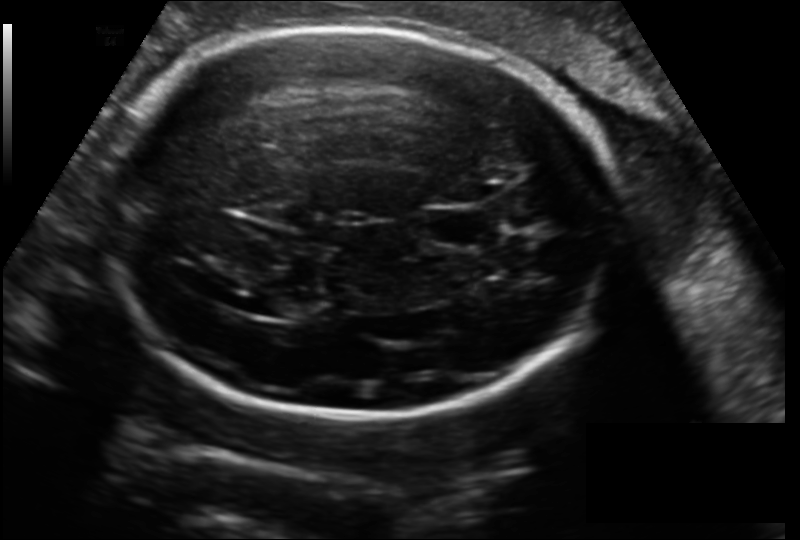
Fetal head ultrasound. Image width: 142.1 mm. Locate the fetal head.

Head: [98,25,619,417]